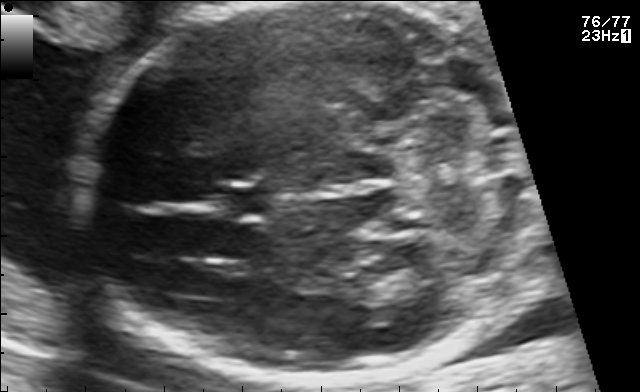
In this fetal brain, trans-cerebellum plane, give the bounding box of the cavum septum pellucidum.

[223,182,280,221]